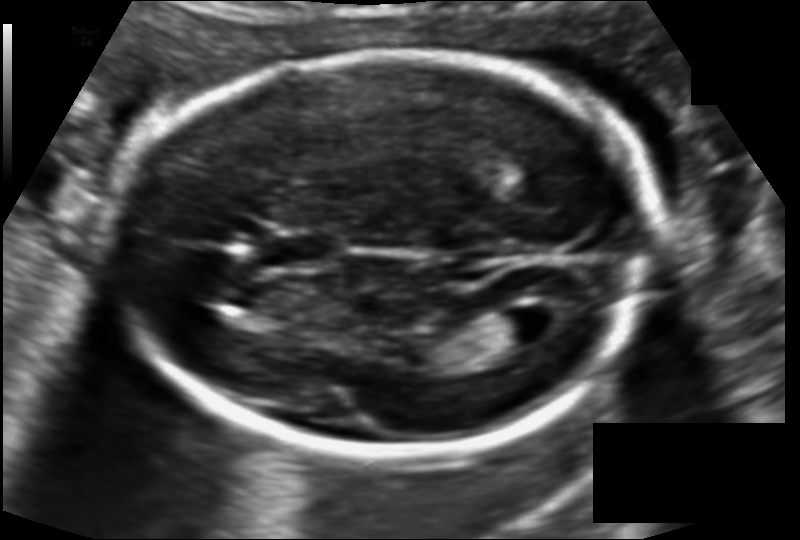
In this fetal head ultrasound, give bounding boxes for the head outline, cavum septum pellucidum (CSP), and lateral ventricle (LV), where visible. Image width: 92.2 mm.

Head: [108,53,653,451]
CSP: [269,233,331,266]
Lateral ventricle: [483,297,561,355]